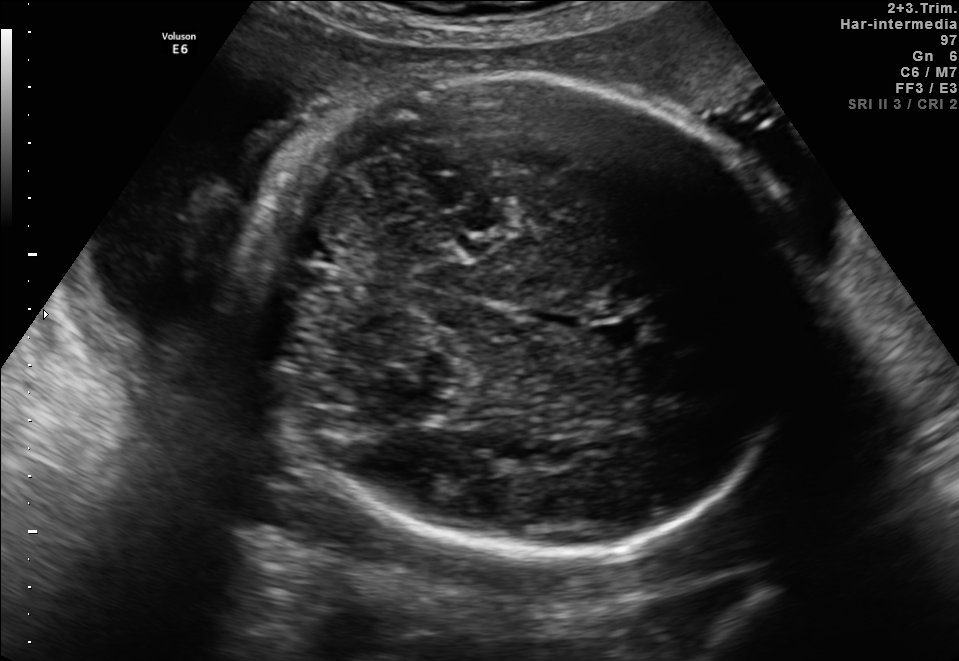
Fetal brain, trans-cerebellum plane. Locate the fetal head and, if visible, the cavum septum pellucidum (CSP) and lateral ventricle (LV). Give bounding boxes as [x1,y1,x2,y2].

Head: [259,79,798,558]
CSP: [585,312,654,358]